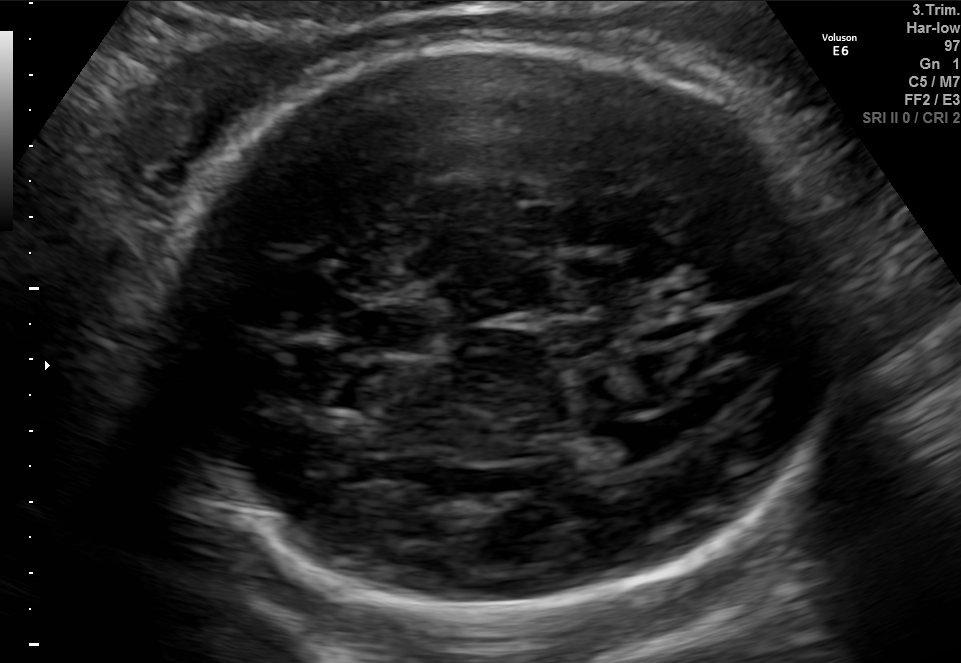
Fetal brain, trans-ventricular plane. Locate the fetal head and, if visible, the cavum septum pellucidum (CSP) and lateral ventricle (LV). Give bounding boxes as [x1,y1,x2,y2].

Head: [144,38,867,617]
CSP: [360,306,433,354]
Lateral ventricle: [598,410,688,473]